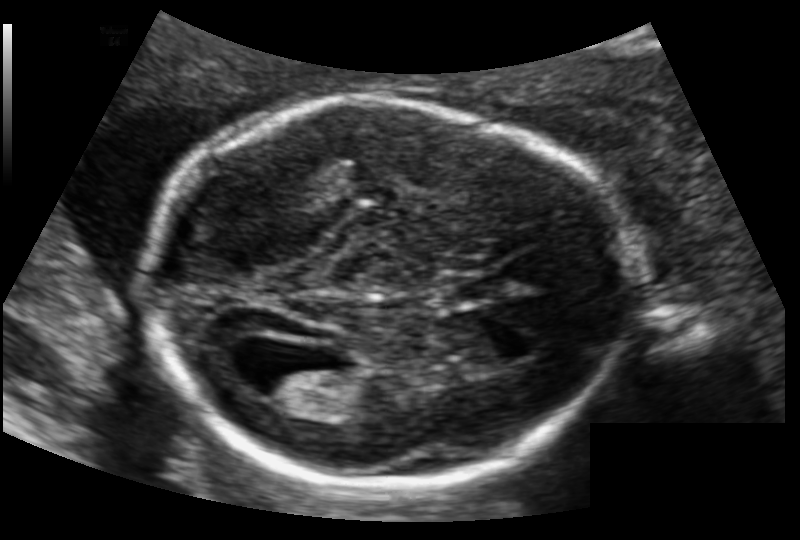
Fetal head ultrasound. Image width: 100.7 mm. Locate the cavum septum pellucidum.

CSP: [450,273,506,303]